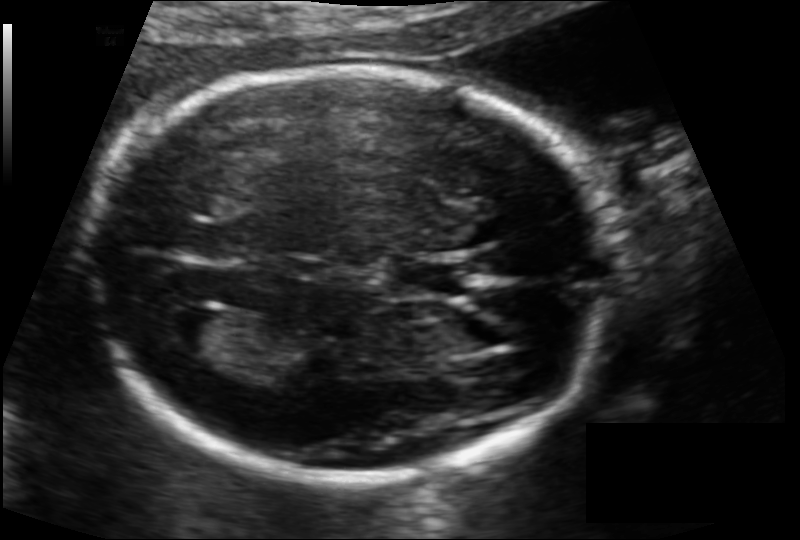
In this fetal head ultrasound, give the bounding box of the fetal head. Image width: 91.1 mm.

[98,66,610,479]